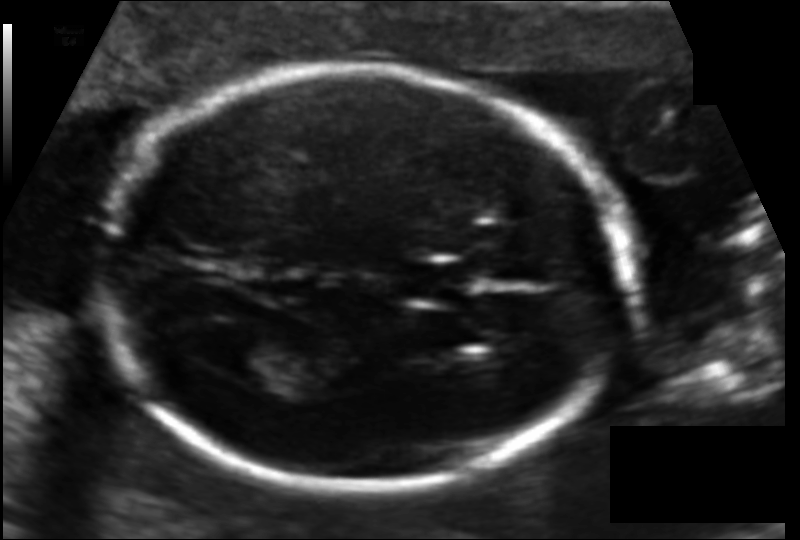
Estimate the fetal head circumference from this 2D ultrasound.

Head circumference: 175.0 mm (image width 91.0 mm).